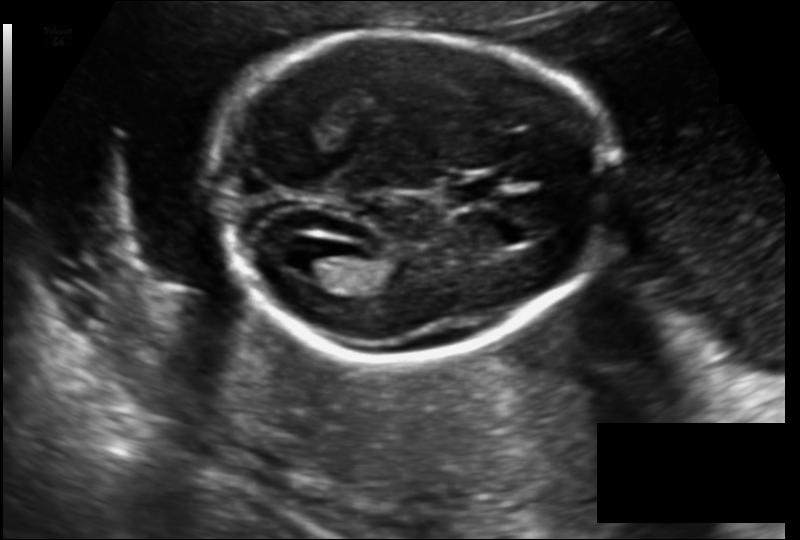
In this fetal head ultrasound, give the bounding box of the fetal head. Image width: 113.3 mm.

[214,32,610,361]